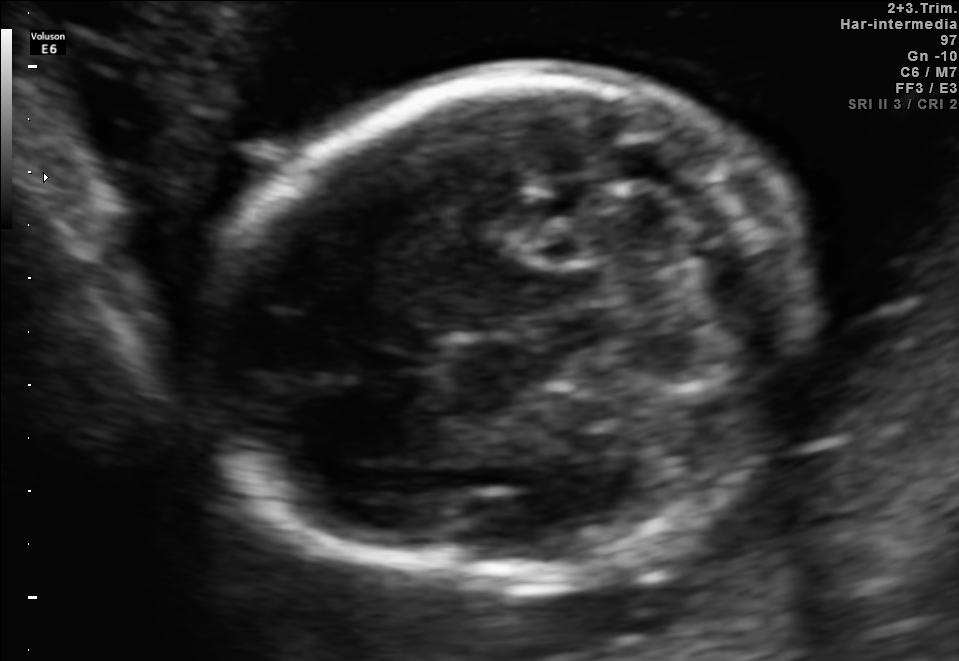
In this fetal brain, trans-cerebellum plane, give bounding boxes for the head outline, cavum septum pellucidum (CSP), and lateral ventricle (LV), where visible.

Head: [206,71,805,578]